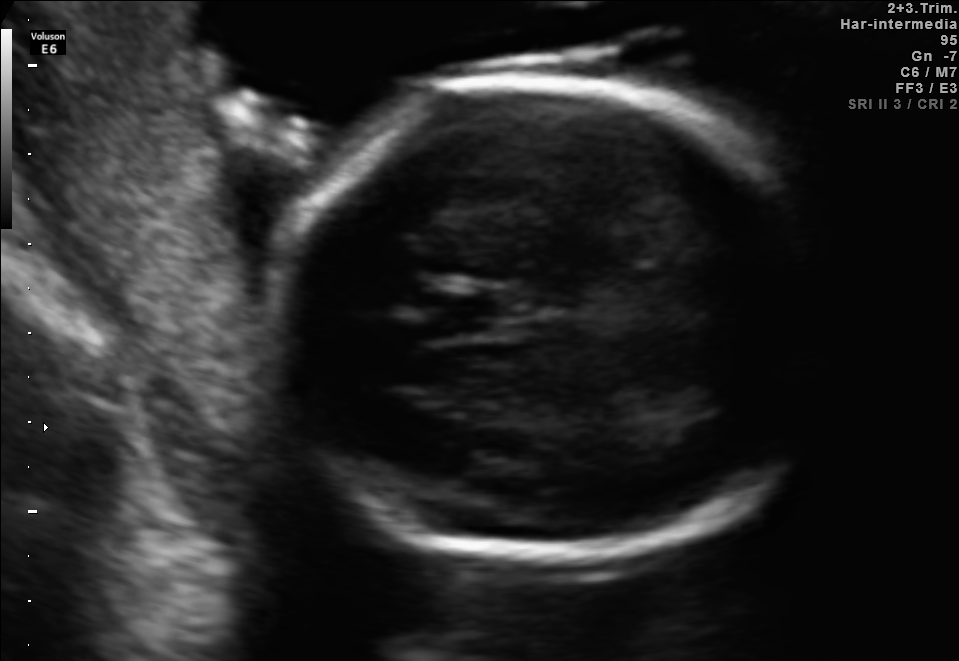
In this fetal brain, trans-thalamic plane, give the bounding box of the fetal head.

[275,73,822,556]